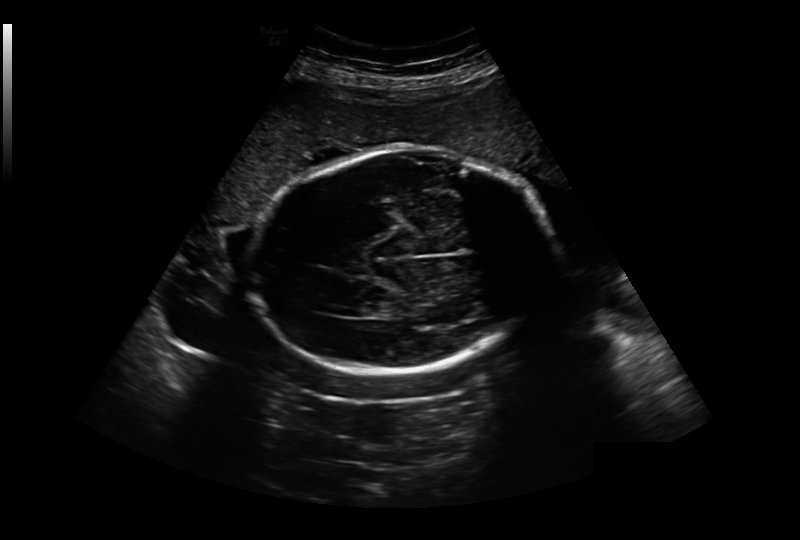
In this fetal head ultrasound, give bounding boxes for the head outline, cavum septum pellucidum (CSP), and lateral ventricle (LV), where visible. Image width: 278.8 mm.

Head: [249,147,556,372]